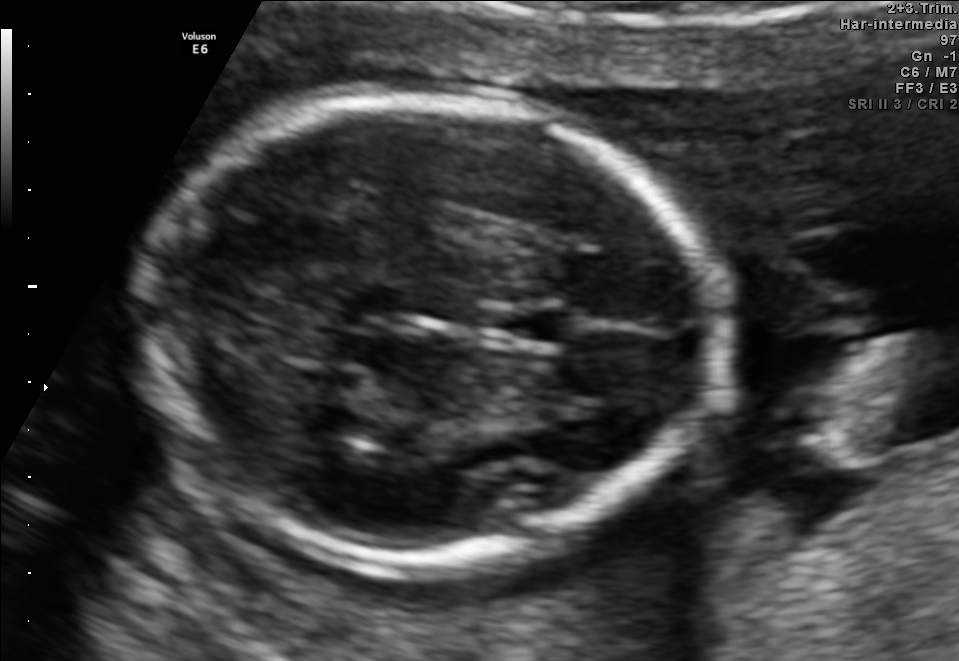
Fetal brain, trans-thalamic plane. Locate the fetal head.

Head: [139,98,724,567]